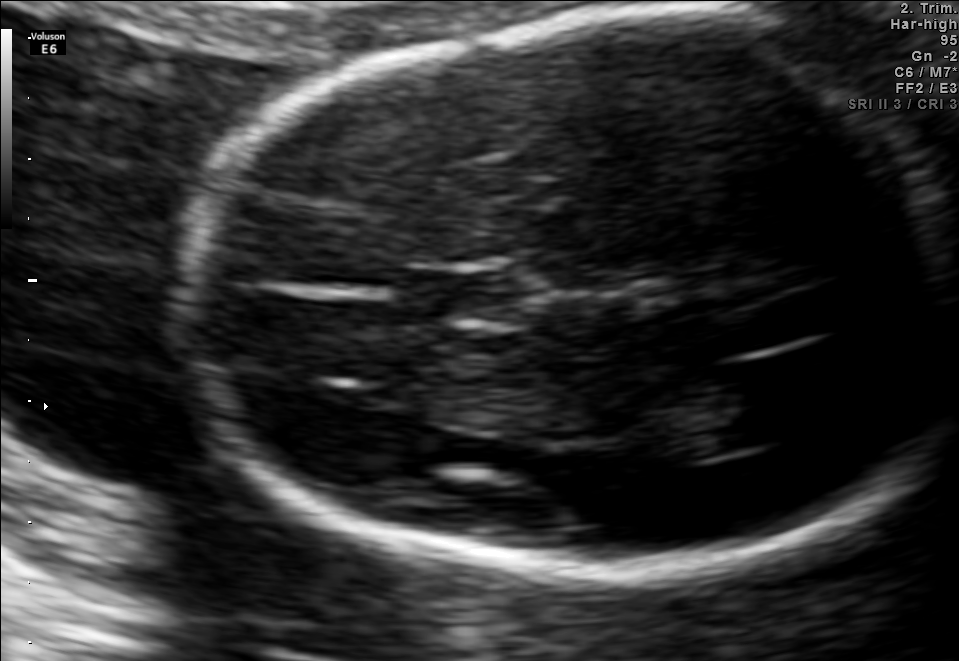
Fetal brain, trans-thalamic plane. Locate the cavum septum pellucidum.

CSP: [404,274,517,320]